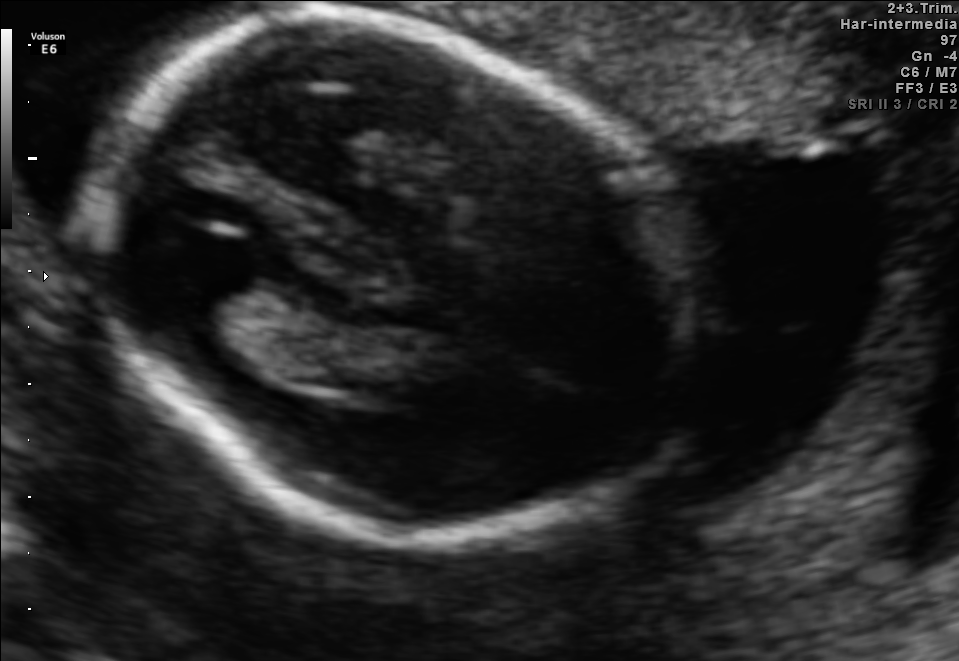
Fetal brain, trans-thalamic plane. Locate the fetal head and, if visible, the cavum septum pellucidum (CSP) and lateral ventricle (LV). Give bounding boxes as [x1,y1,x2,y2].

Head: [87,26,704,541]